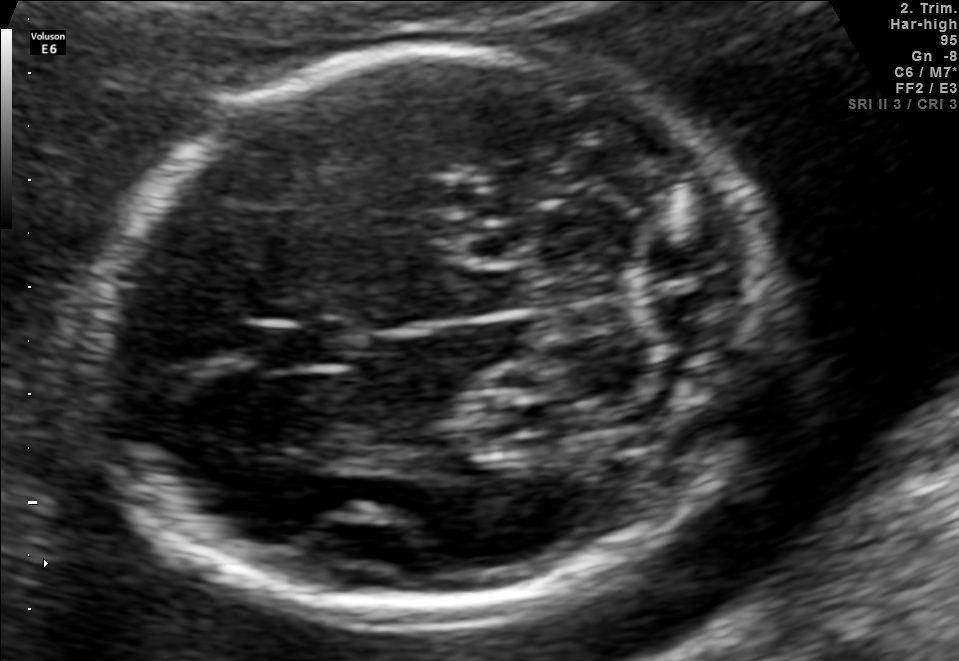
In this fetal brain, trans-cerebellum plane, give the bounding box of the fetal head.

[94,45,765,618]